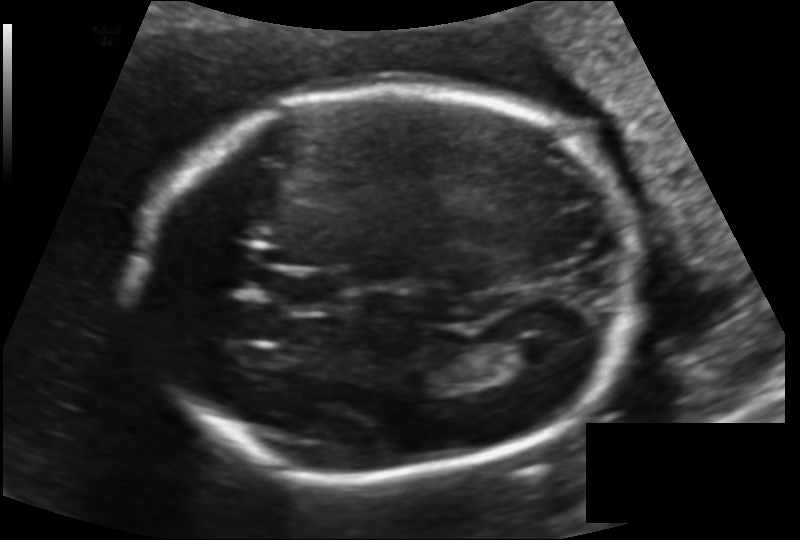
Fetal head ultrasound. Image width: 115.0 mm. Where is the fetal head?

Head bounding box: [142,88,642,473]